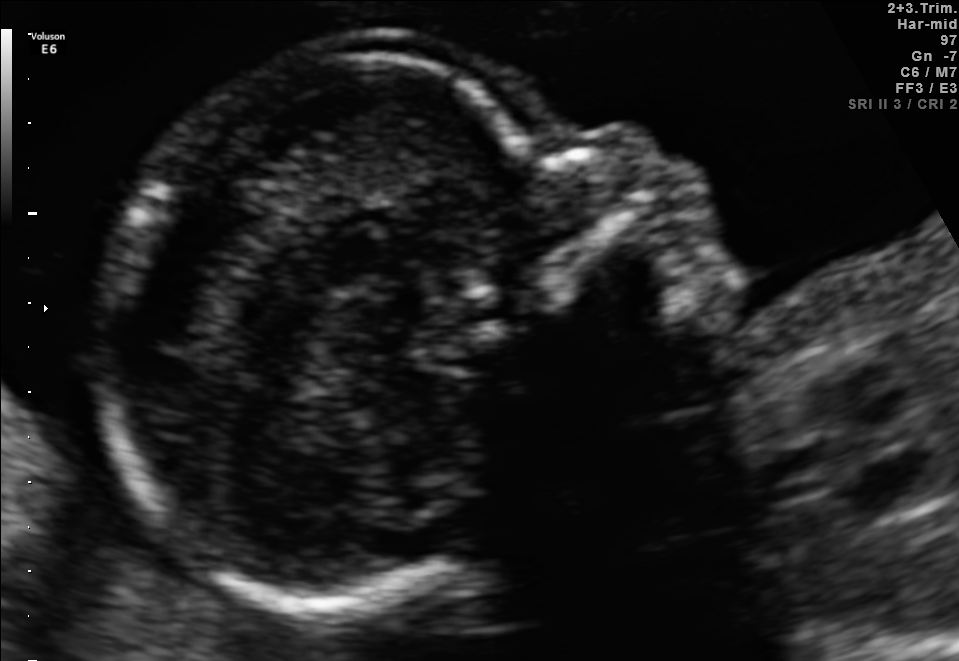
Classify this ultrasound image as one of these — fetal abdomen, fetal brain, fetal femur, fetal thorax, maternal cervix, or other. If it's fetal brain and one of the three standard brain planes (trans-thalamic, trans-cerebellum, trans-ventricular), name which.

Other